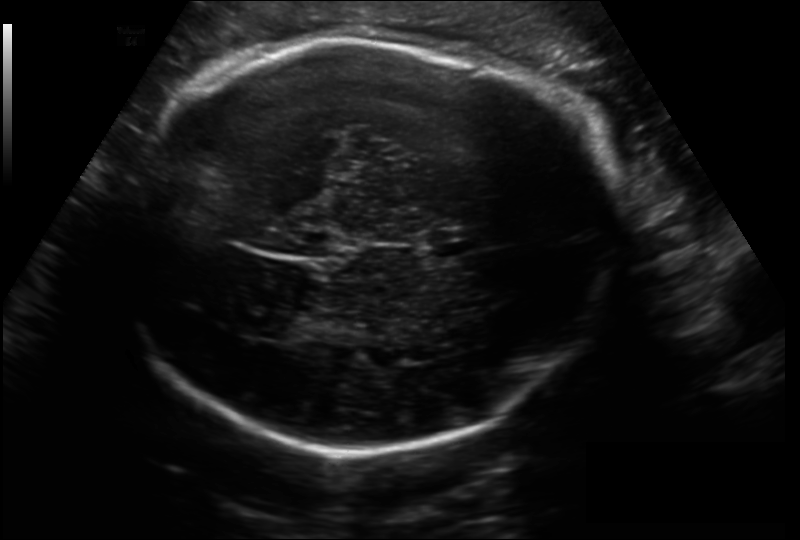
In this fetal head ultrasound, give bounding boxes for the head outline, cavum septum pellucidum (CSP), and lateral ventricle (LV), where visible. Image width: 164.9 mm.

Head: [109,40,619,453]
CSP: [427,225,480,259]
Lateral ventricle: [224,300,292,341]